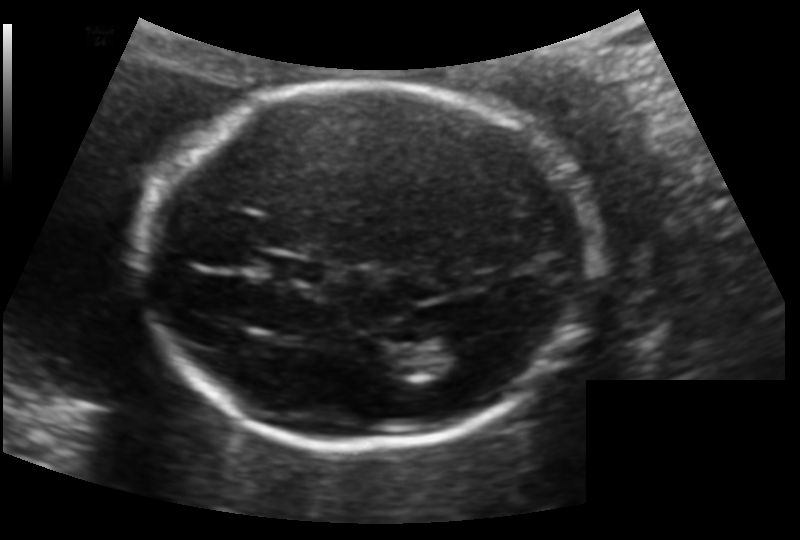
In this fetal head ultrasound, give the bounding box of the fetal head. Image width: 106.4 mm.

[143,83,587,449]